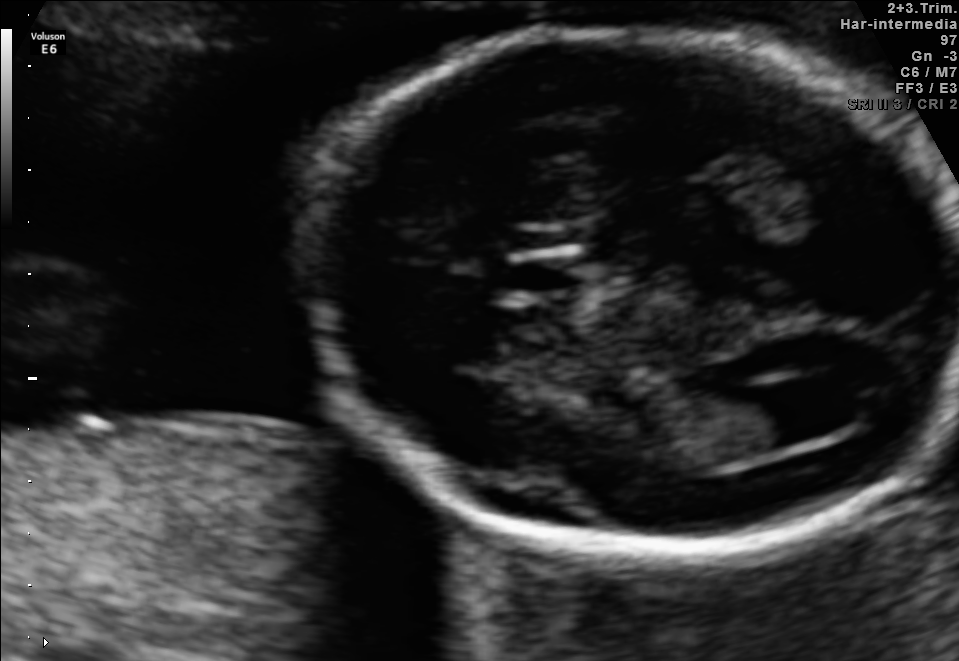
Fetal brain, trans-ventricular plane. Where is the fetal head?

Head bounding box: [293,27,958,556]